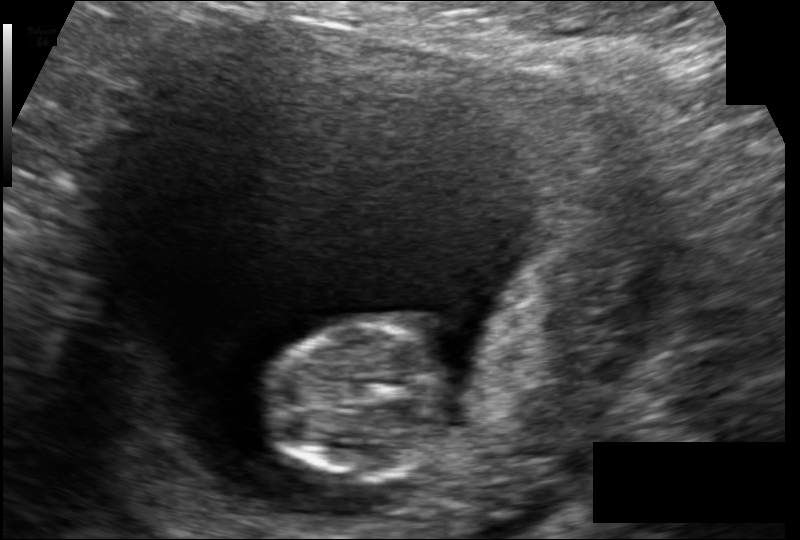
In this fetal head ultrasound, give the bounding box of the fetal head. Image width: 93.6 mm.

[263,323,449,482]